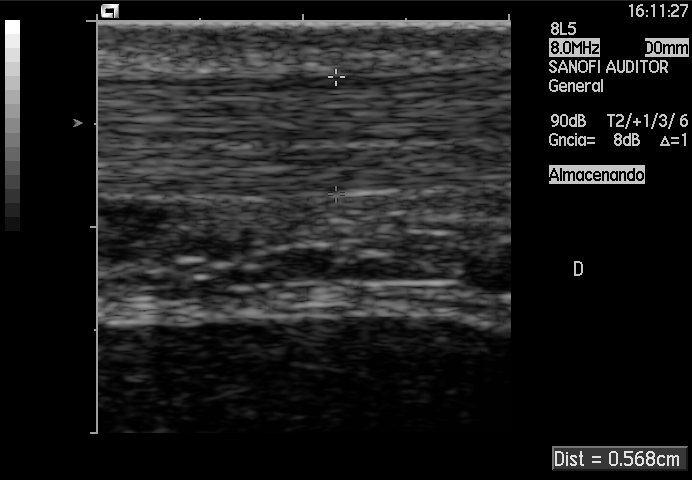
This is a 2D ultrasound frame. Does it show fetal abdomen, fetal brain, fetal femur, fetal thorax, maternal cervix, or other? If it's fetal brain and one of the three standard brain planes (trans-thalamic, trans-cerebellum, trans-ventricular), name which.

Other